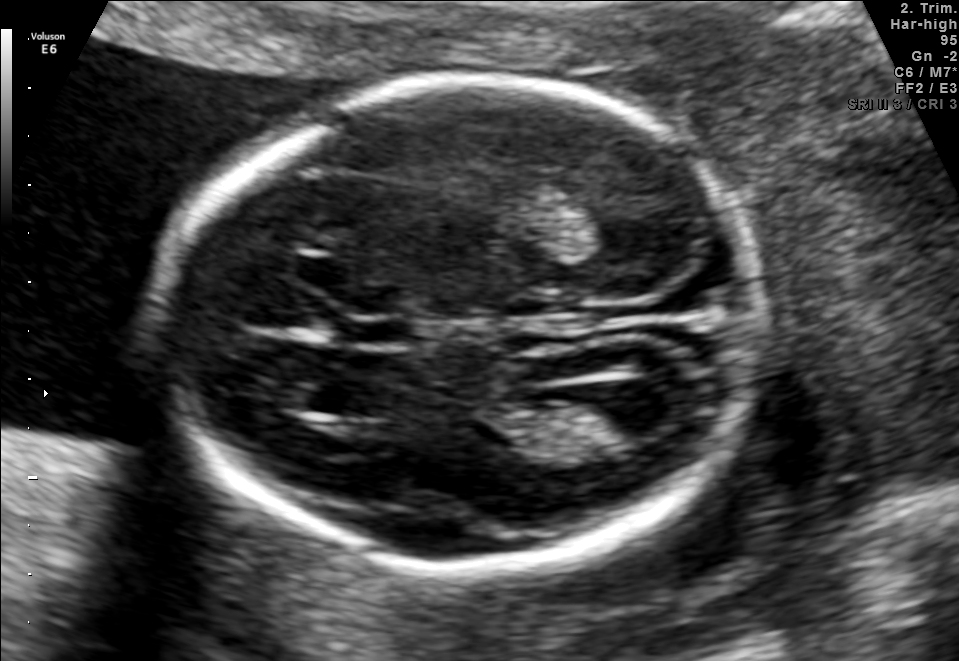
Fetal brain, trans-ventricular plane. Give [x1,y1,x2,y2] bounding boxes for each visible structure among: fetal head, CSP, LV.

Head: [145,71,780,580]
CSP: [334,314,423,347]
Lateral ventricle: [578,368,686,454]